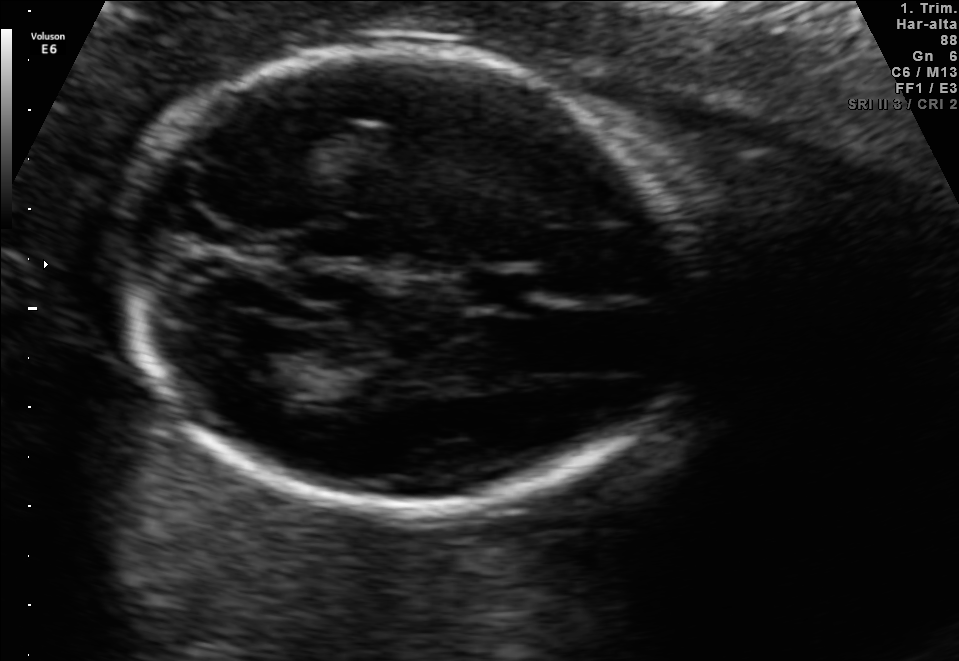
This is a 2D ultrasound frame. Does it show fetal abdomen, fetal brain, fetal femur, fetal thorax, maternal cervix, or other? If it's fetal brain and one of the three standard brain planes (trans-thalamic, trans-cerebellum, trans-ventricular), name which.

Fetal brain (trans-thalamic plane)